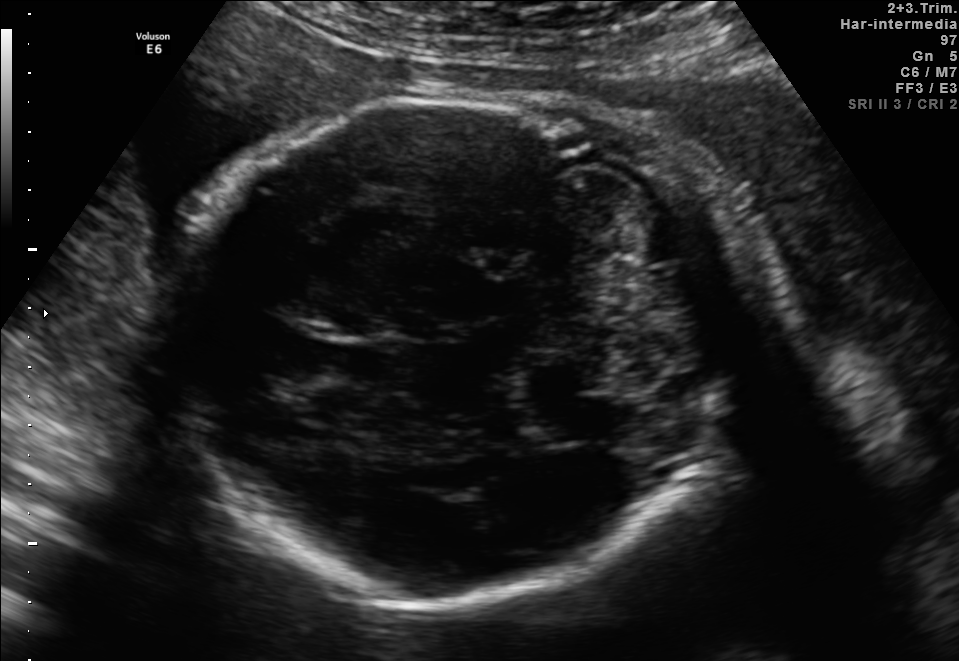
Fetal brain, trans-cerebellum plane. Give [x1,y1,x2,y2] bounding boxes for each visible structure among: fetal head, CSP, LV.

Head: [166,91,777,596]